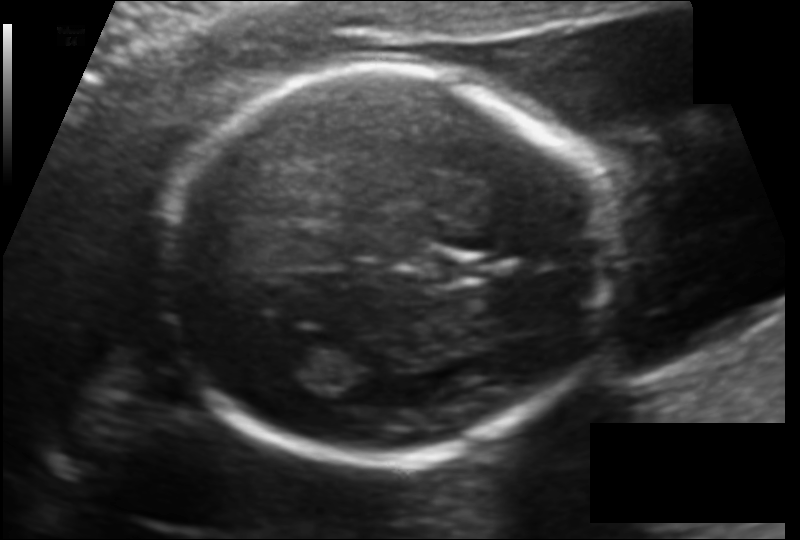
Estimate the fetal head circumference from this 2D ultrasound. Image width: 98.0 mm.

Head circumference: 168.5 mm.